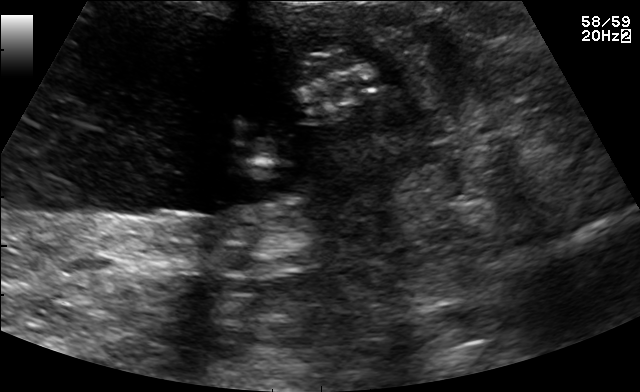
This is a 2D ultrasound frame. Does it show fetal abdomen, fetal brain, fetal femur, fetal thorax, maternal cervix, or other? If it's fetal brain and one of the three standard brain planes (trans-thalamic, trans-cerebellum, trans-ventricular), name which.

Other